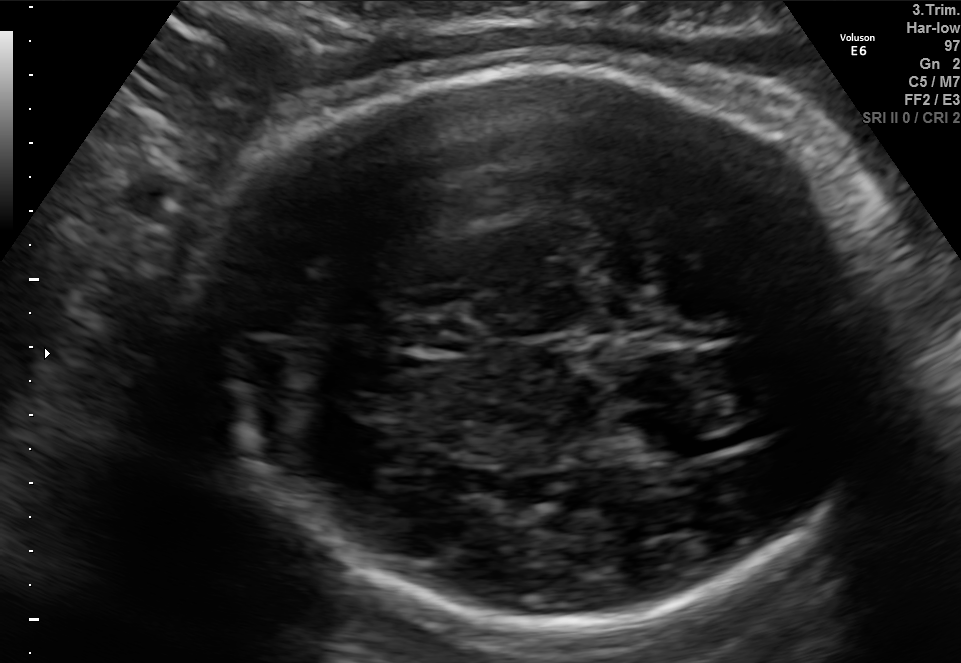
In this fetal brain, trans-thalamic plane, give bounding boxes for the head outline, cavum septum pellucidum (CSP), and lateral ventricle (LV), where visible.

Head: [202,62,883,627]
CSP: [402,321,476,352]
Lateral ventricle: [647,430,728,469]